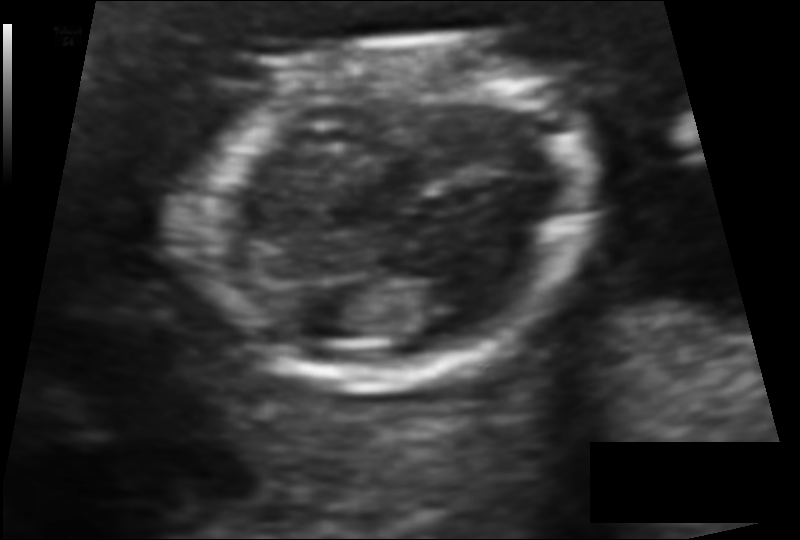
In this fetal head ultrasound, give the bounding box of the fetal head. Image width: 72.9 mm.

[203,40,591,389]